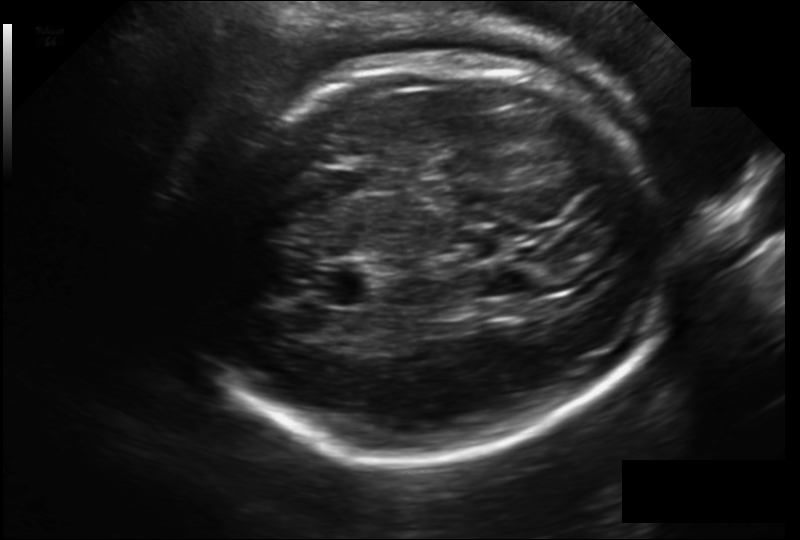
Fetal head ultrasound. Image width: 162.0 mm. Give [x1,y1,x2,y2] bounding boxes for each visible structure among: fetal head, CSP, LV.

Head: [183,54,664,462]